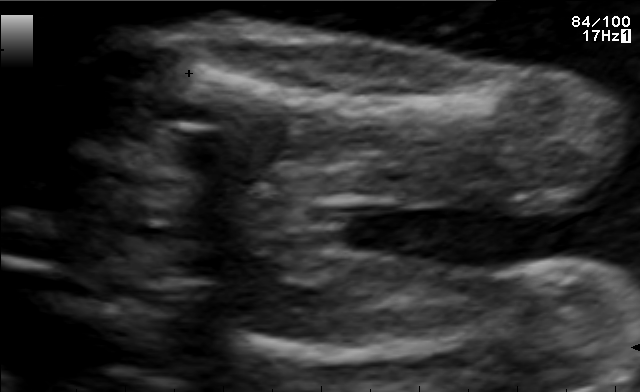
Classify this ultrasound image as one of these — fetal abdomen, fetal brain, fetal femur, fetal thorax, maternal cervix, or other. If it's fetal brain and one of the three standard brain planes (trans-thalamic, trans-cerebellum, trans-ventricular), name which.

Fetal femur